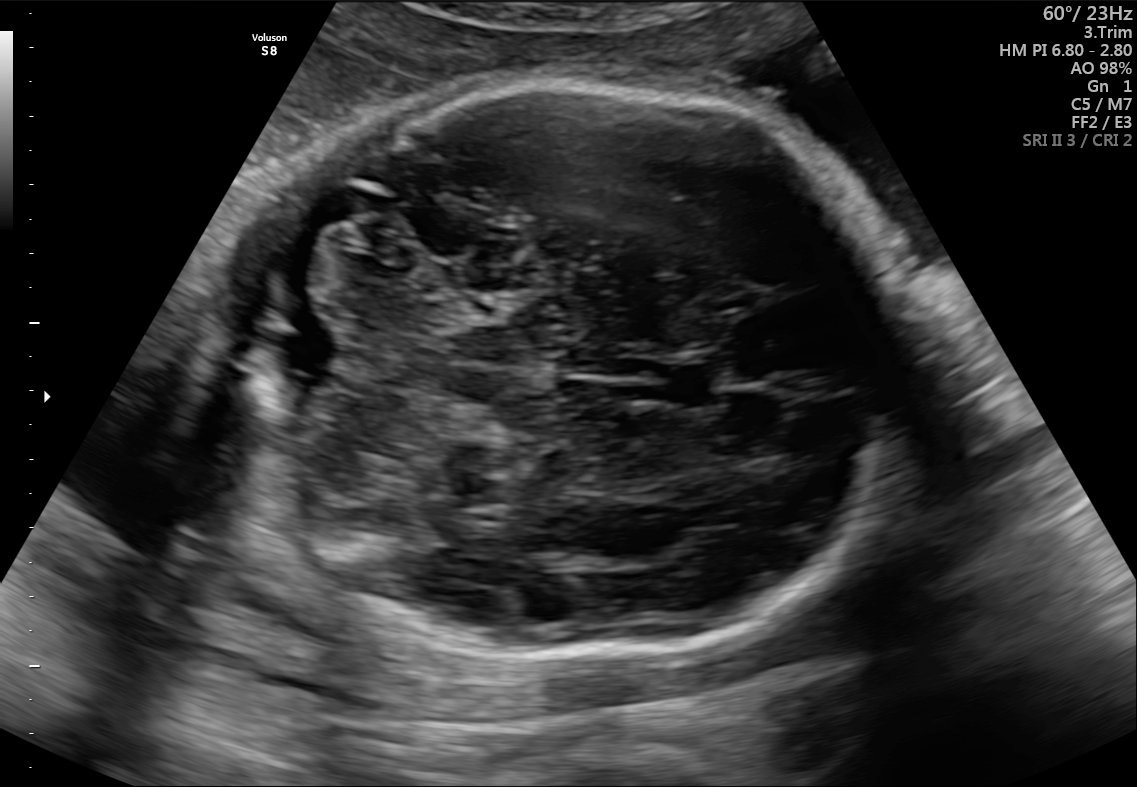
In this fetal brain, trans-cerebellum plane, give the bounding box of the cavum septum pellucidum.

[650,356,725,406]